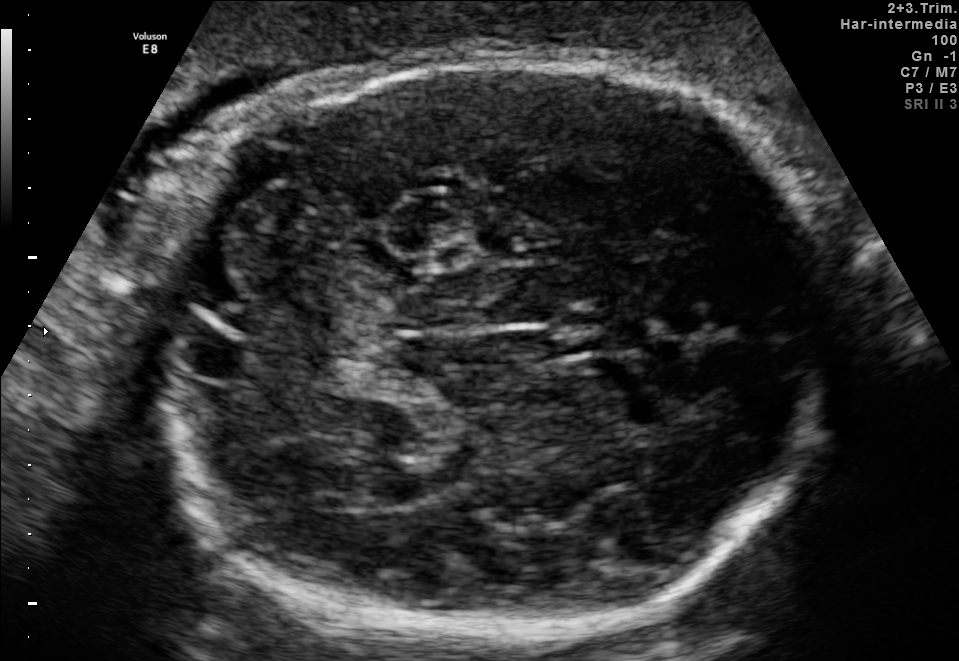
Fetal brain, trans-cerebellum plane. Locate the cavum septum pellucidum.

CSP: [572,304,651,356]